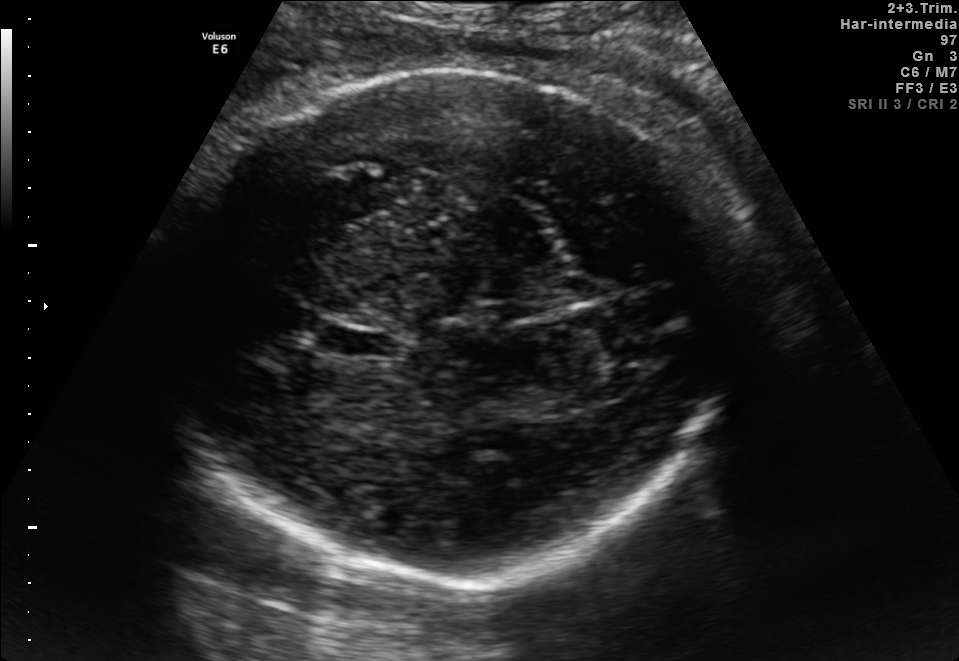
Fetal brain, trans-thalamic plane. Where is the cavum septum pellucidum?

CSP bounding box: [331,325,404,361]